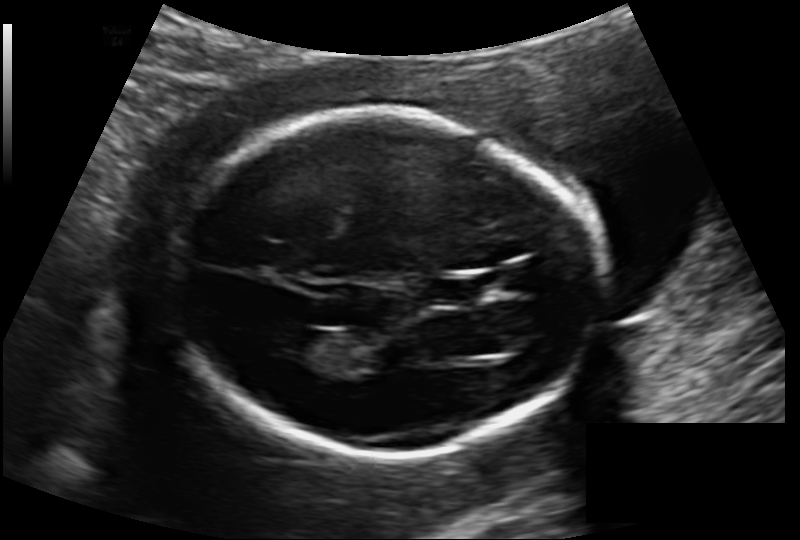
Estimate the fetal head circumference from this 2D ultrasound.

Head circumference: 166.8 mm (image width 106.3 mm).